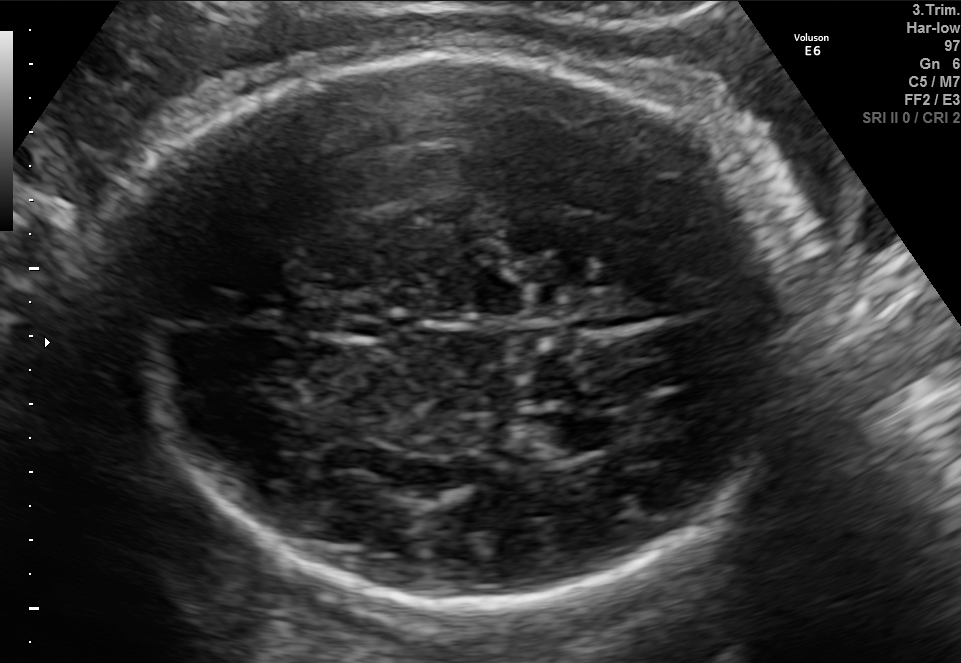
Fetal brain, trans-thalamic plane. Where is the fetal head?

Head bounding box: [109,42,794,605]